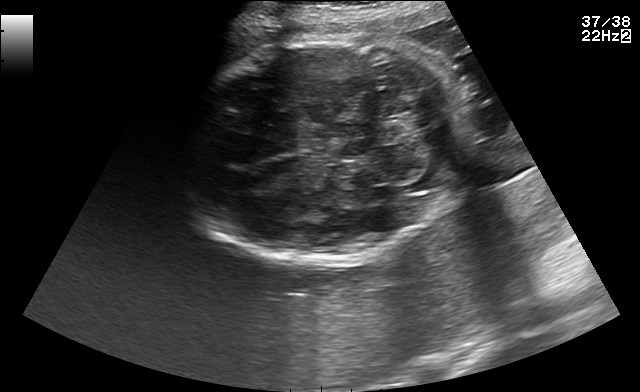
Fetal brain, trans-cerebellum plane. Where is the fetal head?

Head bounding box: [176,37,464,262]